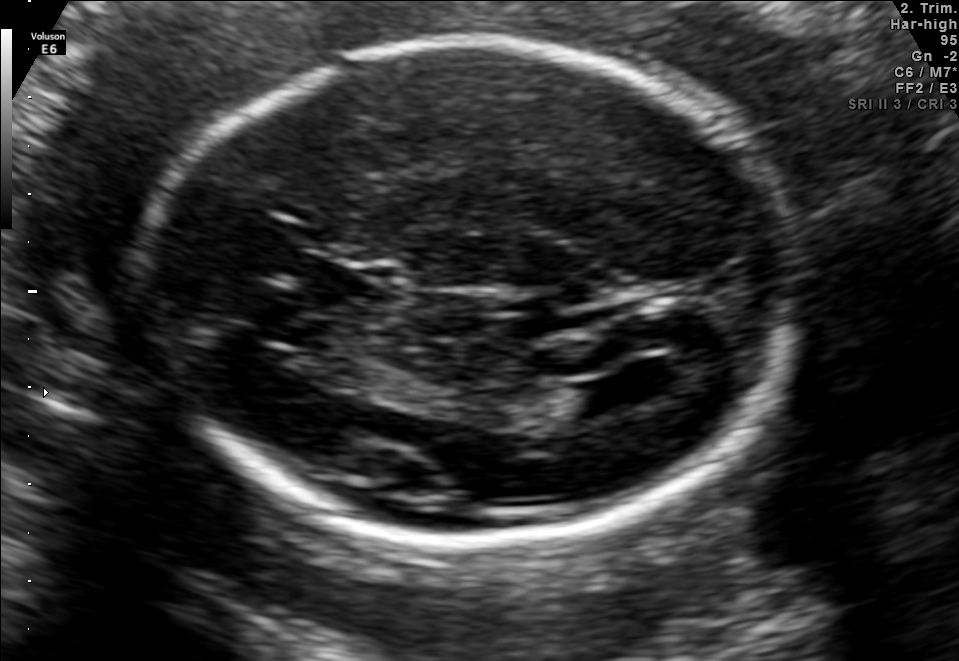
Fetal brain, trans-ventricular plane. Where is the cavum septum pellucidum?

CSP bounding box: [299,260,410,322]